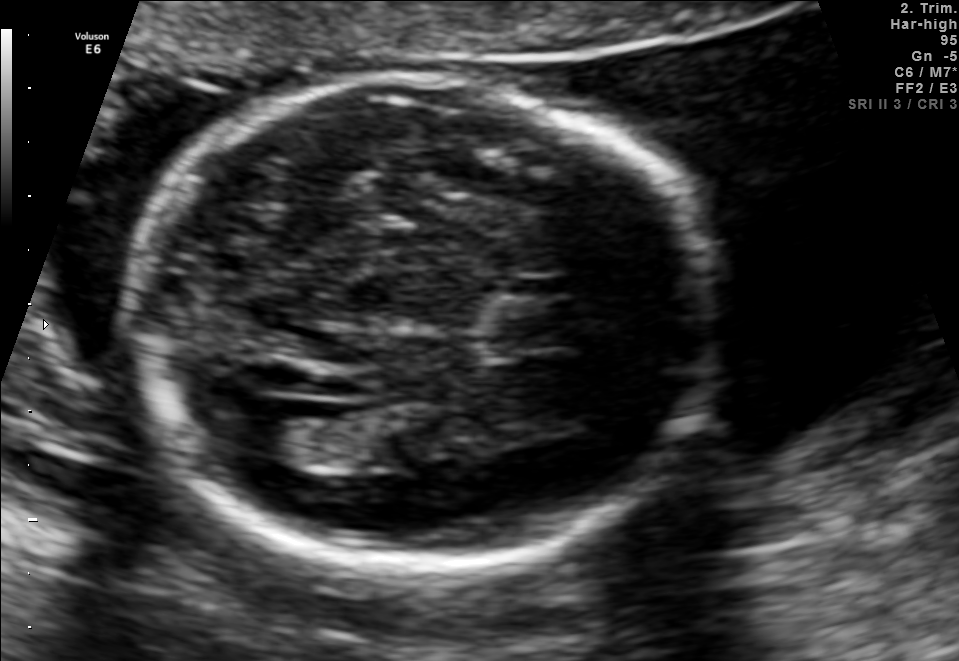
Fetal brain, trans-ventricular plane. Locate the fetal head and, if visible, the cavum septum pellucidum (CSP) and lateral ventricle (LV). Give bounding boxes as [x1,y1,x2,y2].

Head: [117,80,724,579]
CSP: [470,297,583,352]
Lateral ventricle: [226,393,330,467]